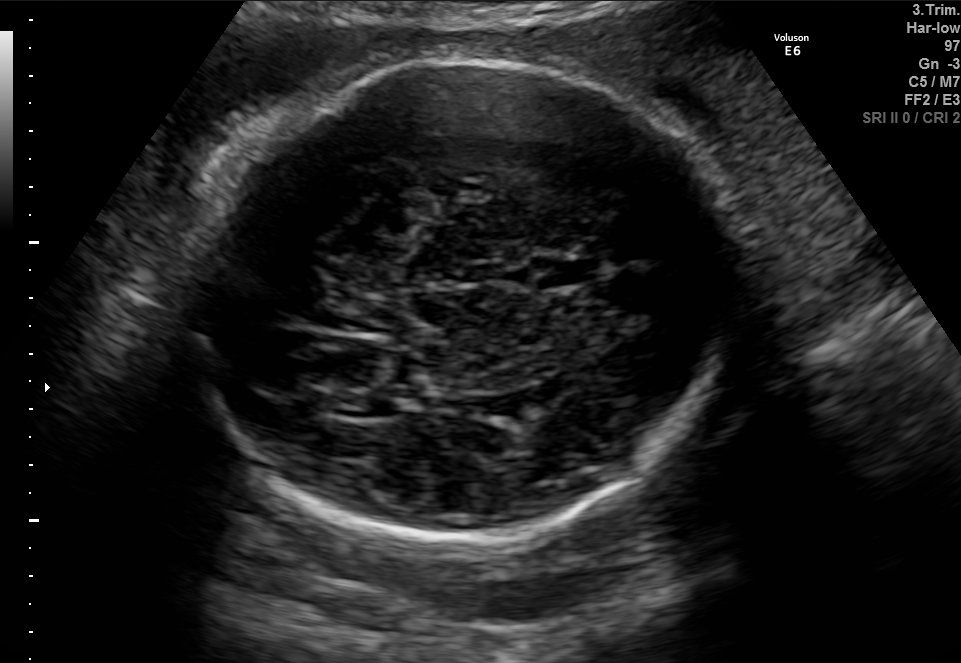
Fetal brain, trans-thalamic plane. Locate the lateral ventricle.

Lateral ventricle: [334,396,393,419]